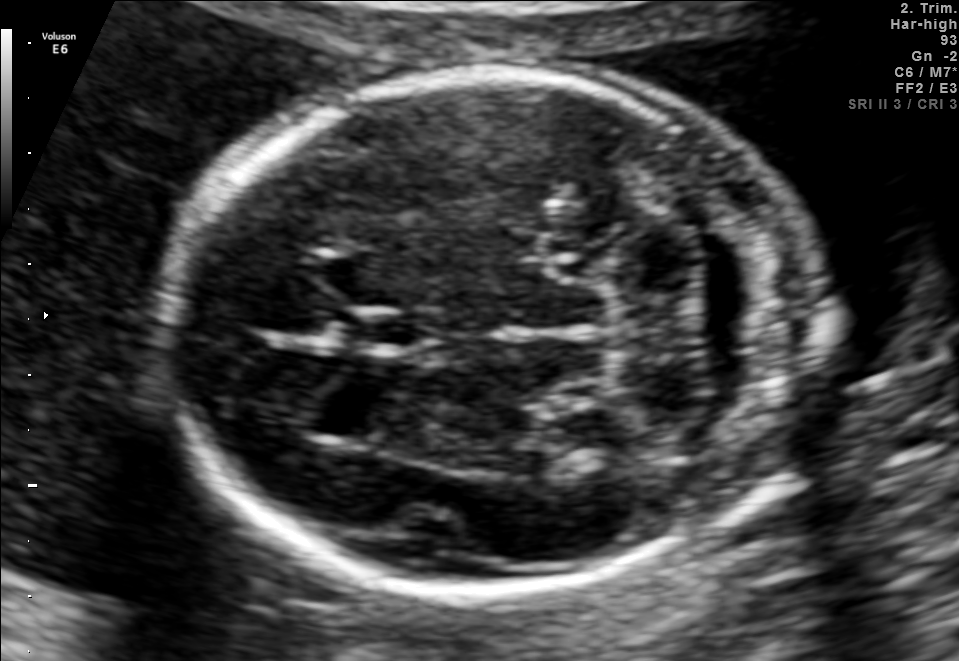
In this fetal brain, trans-cerebellum plane, give the bounding box of the cavum septum pellucidum.

[342,311,429,350]